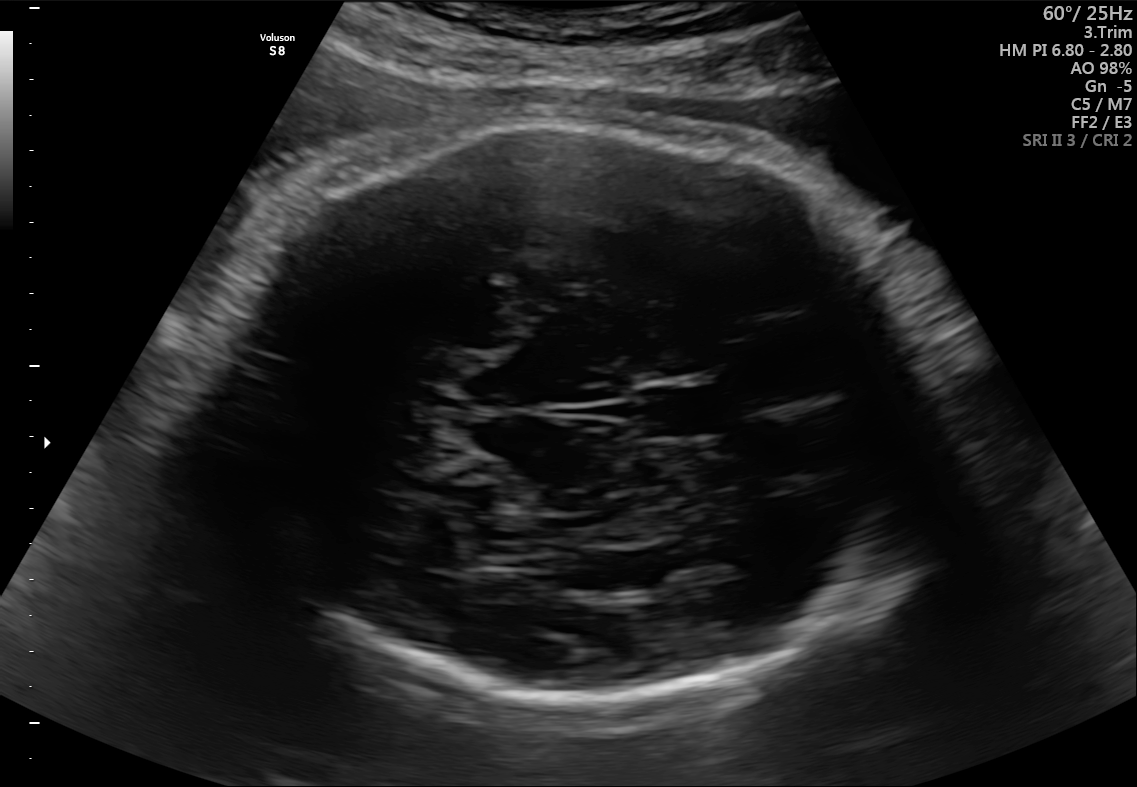
Fetal brain, trans-thalamic plane. Give [x1,y1,x2,y2] bounding boxes for each visible structure among: fetal head, CSP, LV.

Head: [215,124,930,701]
CSP: [640,383,731,437]